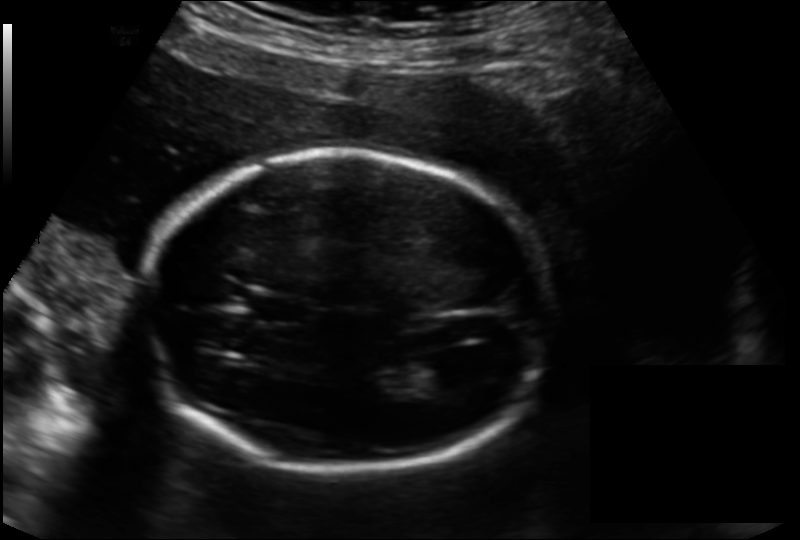
Fetal head ultrasound. Image width: 133.1 mm. Locate the fetal head and, if visible, the cavum septum pellucidum (CSP) and lateral ventricle (LV). Give bounding boxes as [x1,y1,x2,y2].

Head: [147,148,551,472]
CSP: [251,292,315,329]
Lateral ventricle: [395,353,462,398]